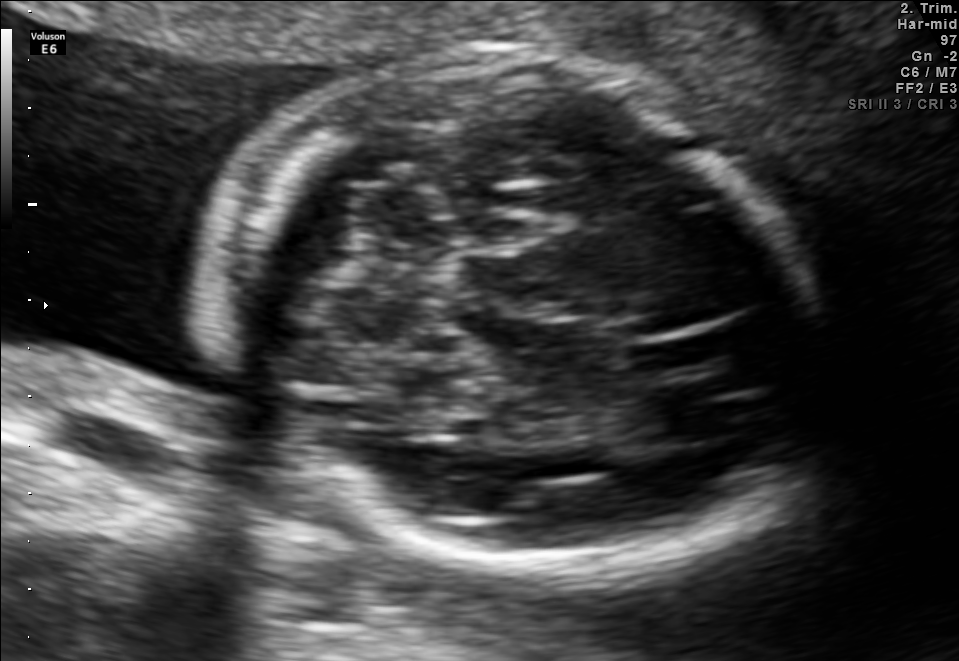
Fetal brain, trans-cerebellum plane. Give [x1,y1,x2,y2] bounding boxes for each visible structure among: fetal head, CSP, LV.

Head: [217,54,822,581]